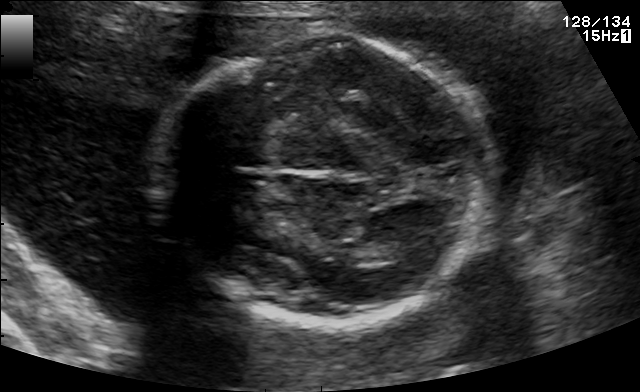
In this fetal brain, trans-thalamic plane, give the bounding box of the fetal head.

[153,38,495,323]